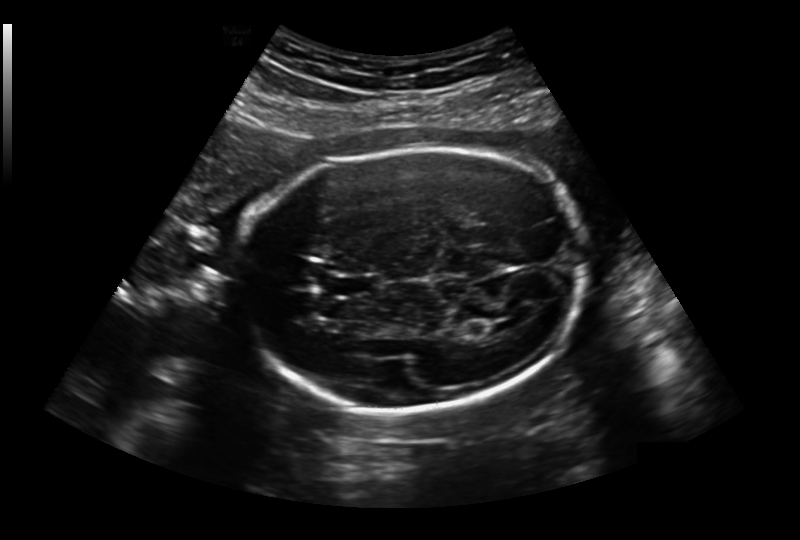
Fetal head ultrasound. Image width: 188.7 mm. Locate the lateral ventricle.

Lateral ventricle: [490,315,520,335]